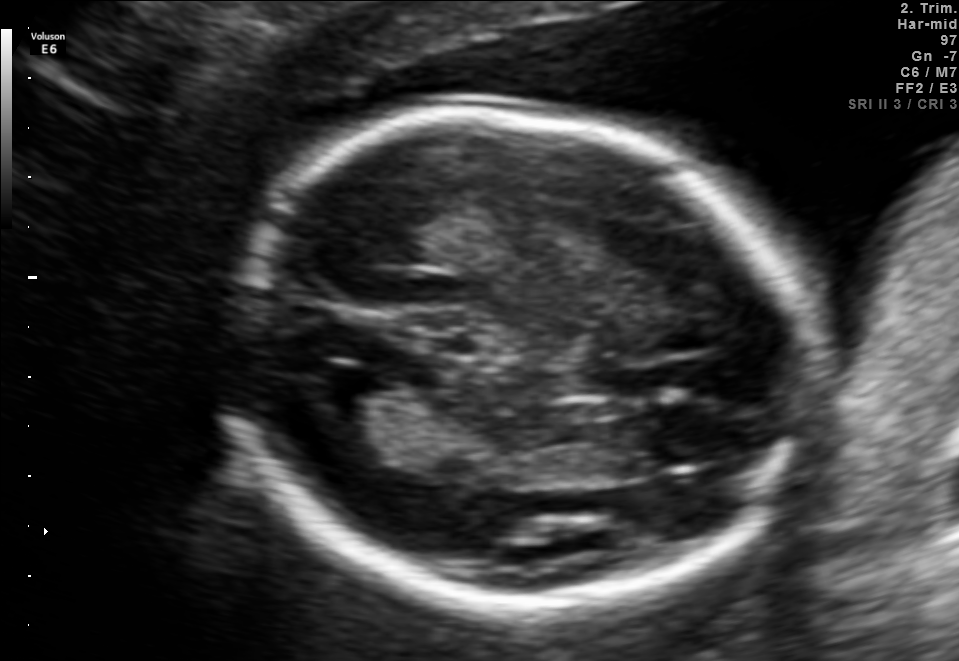
Which standard ultrasound plane is shown: fetal abdomen, fetal brain, fetal femur, fetal thorax, maternal cervix, or other? If it's fetal brain and one of the three standard brain planes (trans-thalamic, trans-cerebellum, trans-ventricular), name which.

Fetal brain (trans-thalamic plane)